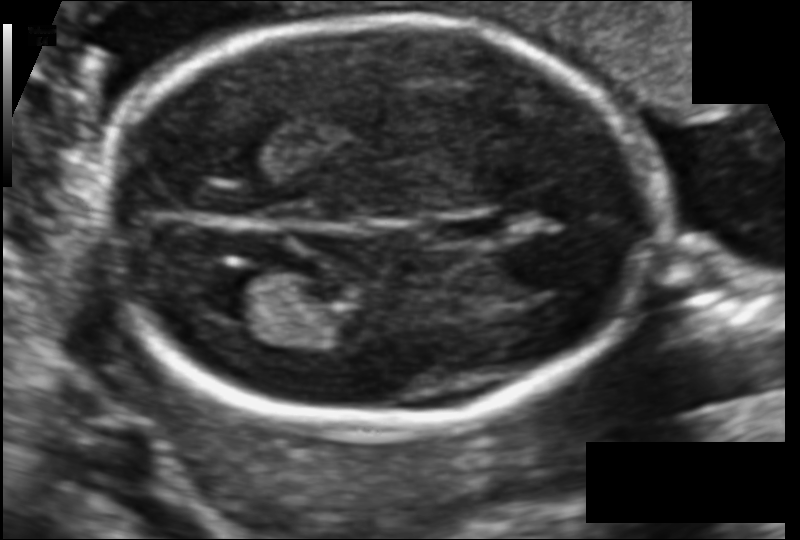
What is the fetal head circumference? Image width is 84.6 mm.

165.0 mm